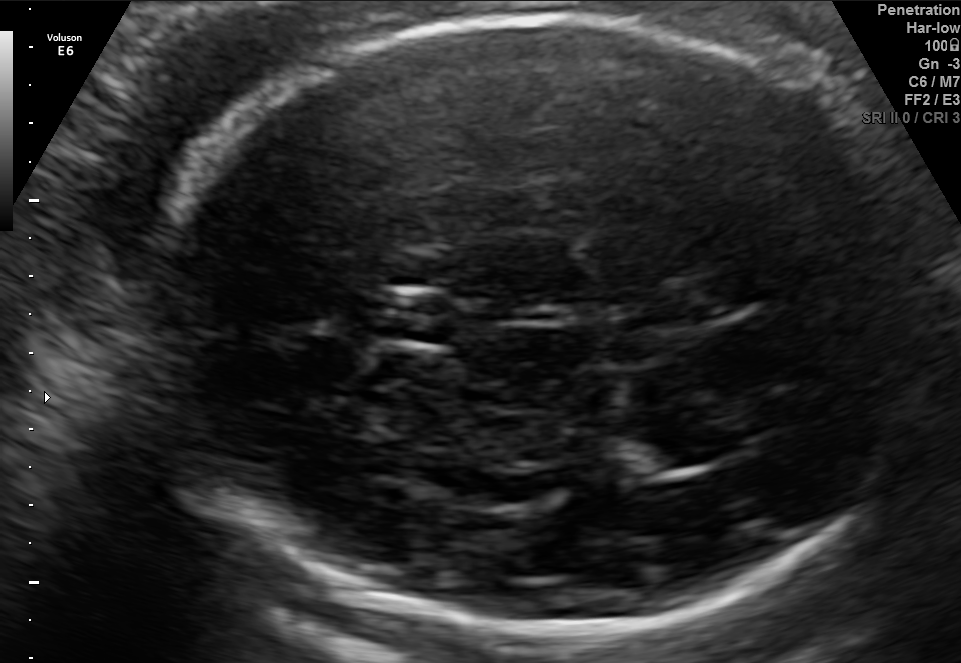
Fetal brain, trans-thalamic plane. Give [x1,y1,x2,y2] bounding boxes for each visible structure among: fetal head, CSP, LV.

Head: [137,20,940,631]
CSP: [369,289,461,346]
Lateral ventricle: [612,418,731,482]